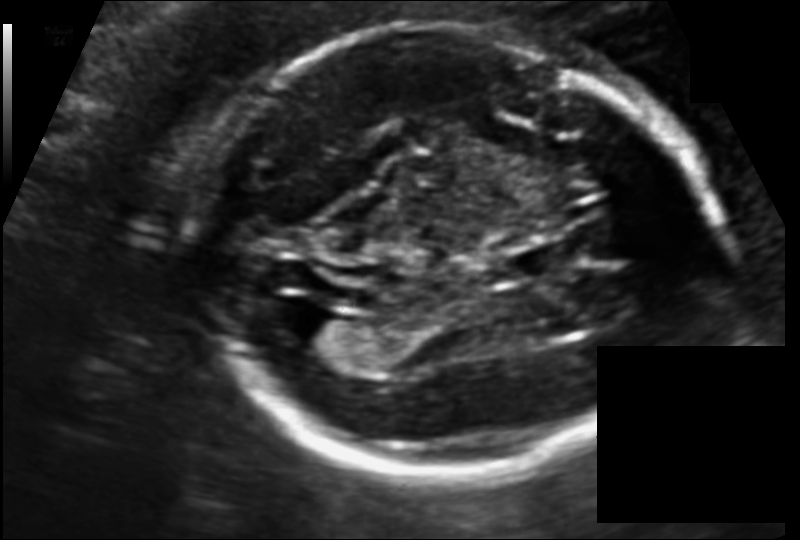
In this fetal head ultrasound, give the bounding box of the lateral ventricle. Image width: 94.5 mm.

[284,302,357,362]